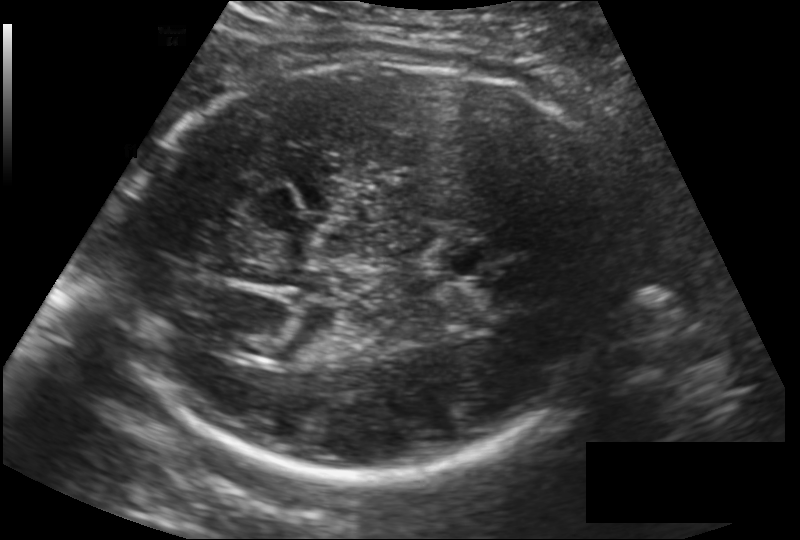
What is the fetal head circumference? Image width is 148.6 mm.

278.3 mm